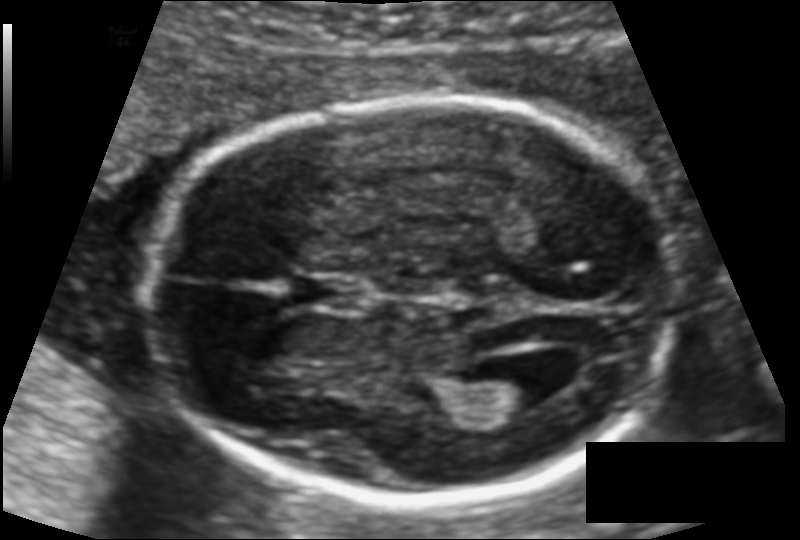
Fetal head ultrasound. Image width: 90.3 mm. Locate the fetal head.

Head: [148,96,679,498]